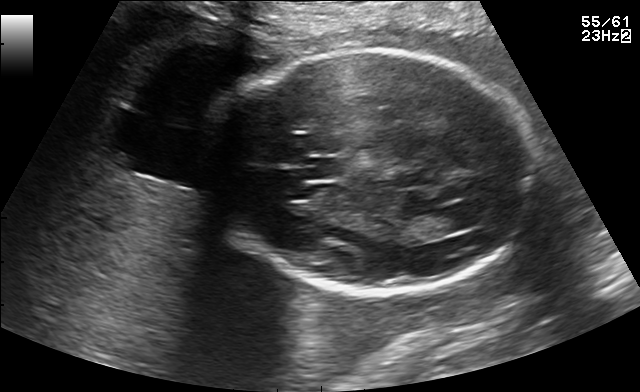
Fetal brain, trans-thalamic plane. Where is the lateral ventricle?

Lateral ventricle bounding box: [399,204,466,247]